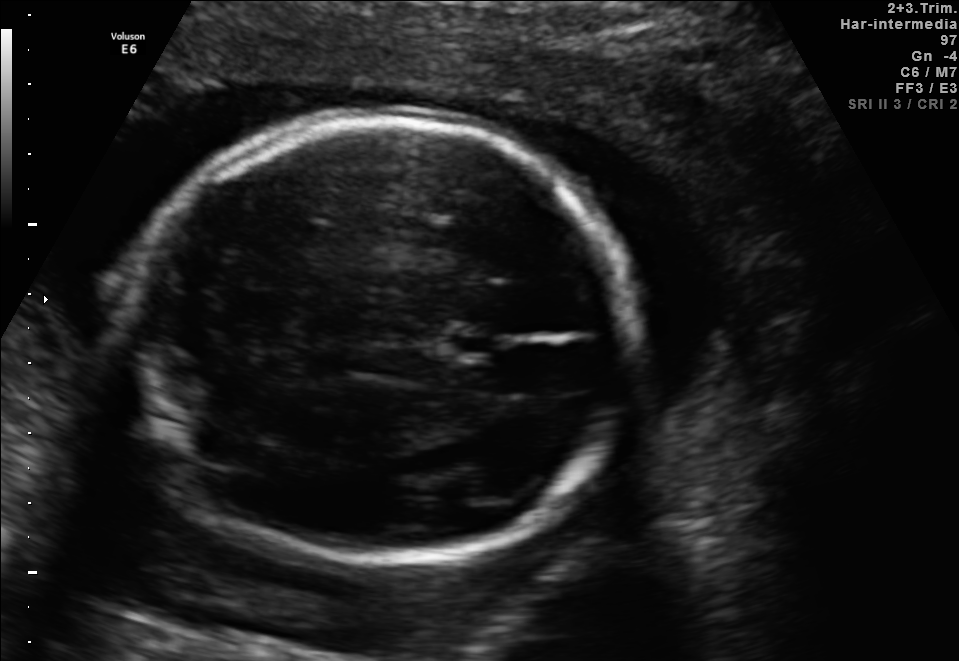
In this fetal brain, trans-thalamic plane, give bounding boxes for the head outline, cavum septum pellucidum (CSP), and lateral ventricle (LV), where visible.

Head: [128,115,633,558]
CSP: [452,335,497,354]